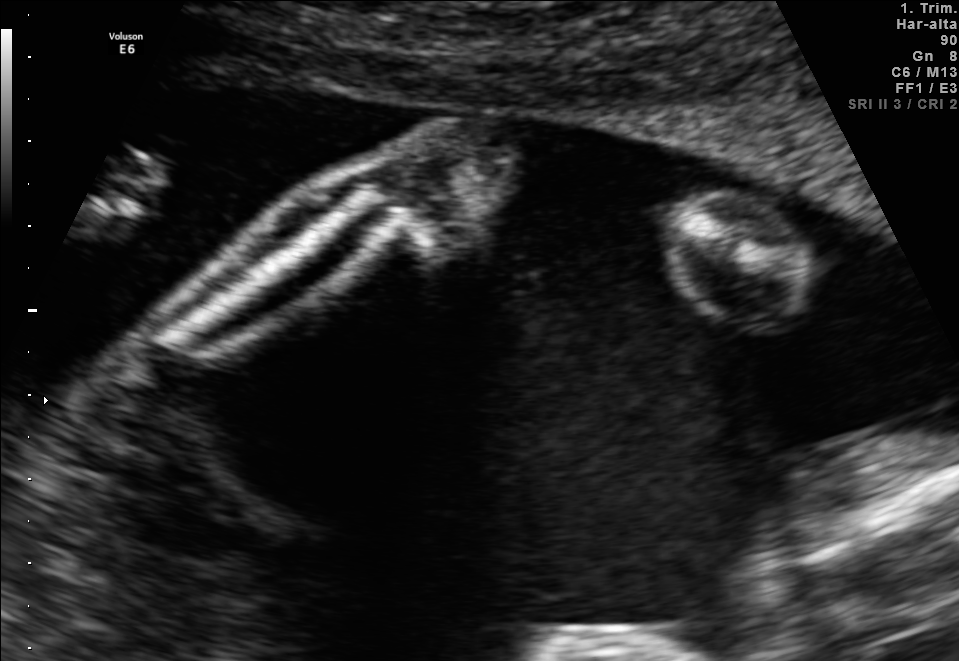
Identify the standard plane in this ultrasound image: fetal abdomen, fetal brain, fetal femur, fetal thorax, maternal cervix, or other. If it's fetal brain and one of the three standard brain planes (trans-thalamic, trans-cerebellum, trans-ventricular), name which.

Other